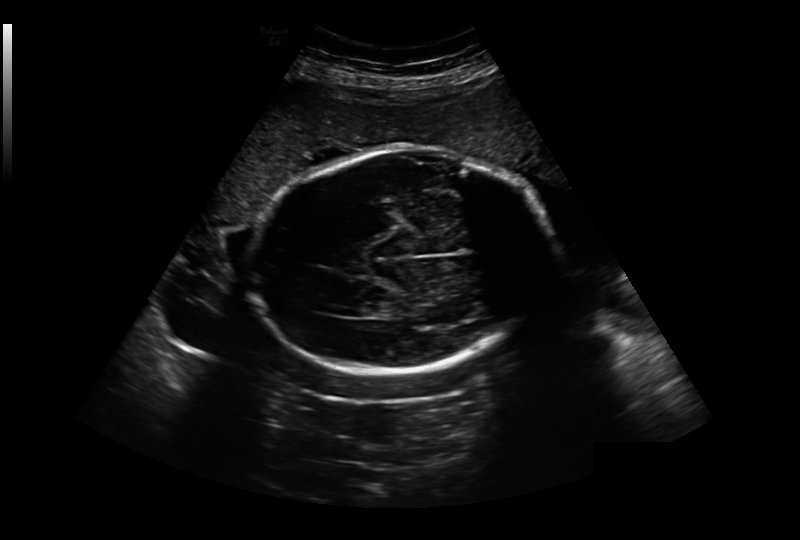
From this fetal ultrasound, estimate the head circumference (image width 278.8 mm).

Head circumference: 291.3 mm.